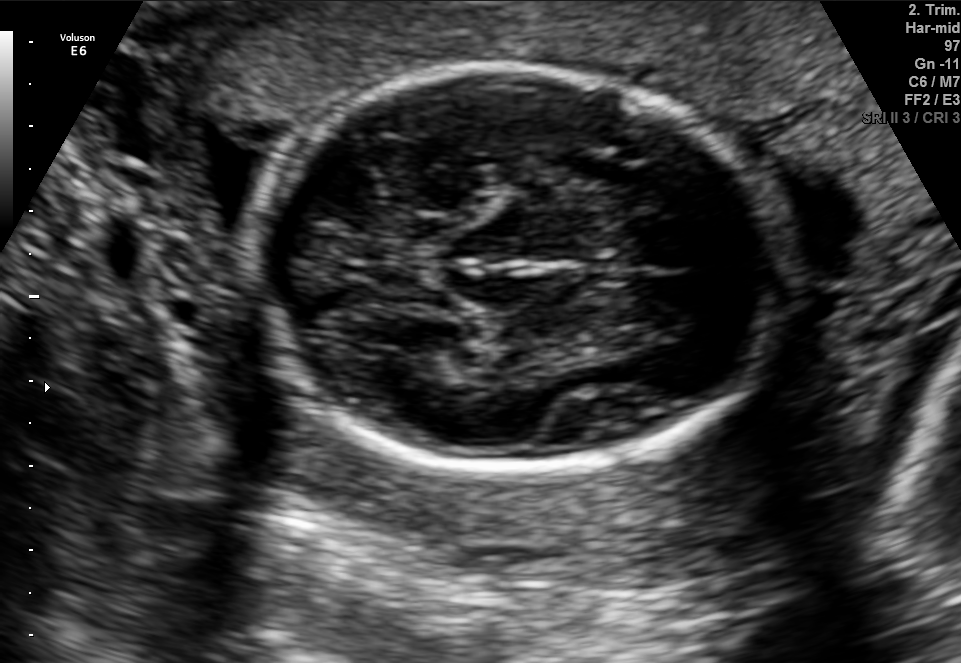
Which standard ultrasound plane is shown: fetal abdomen, fetal brain, fetal femur, fetal thorax, maternal cervix, or other? If it's fetal brain and one of the three standard brain planes (trans-thalamic, trans-cerebellum, trans-ventricular), name which.

Fetal brain (trans-thalamic plane)